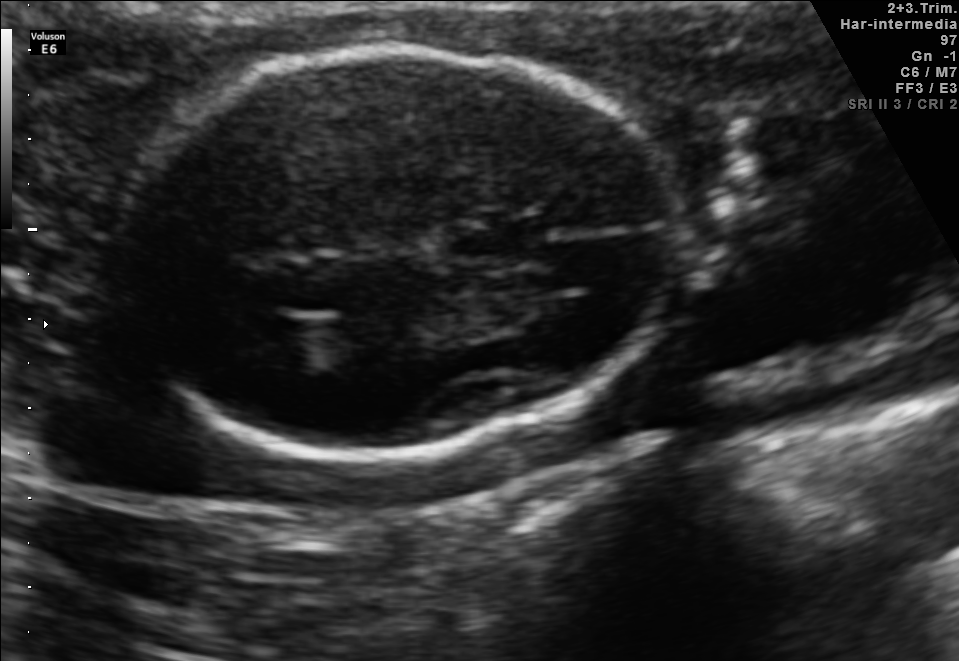
In this fetal brain, trans-thalamic plane, give the bounding box of the lateral ventricle.

[228,304,330,369]